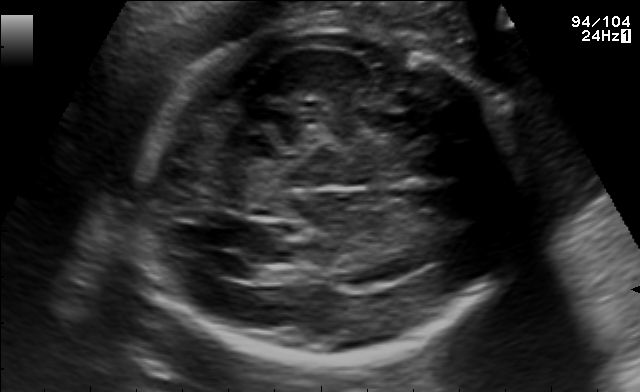
Fetal brain, trans-ventricular plane. Locate the fetal head and, if visible, the cavum septum pellucidum (CSP) and lateral ventricle (LV). Give bounding boxes as [x1,y1,x2,y2].

Head: [124,21,544,364]